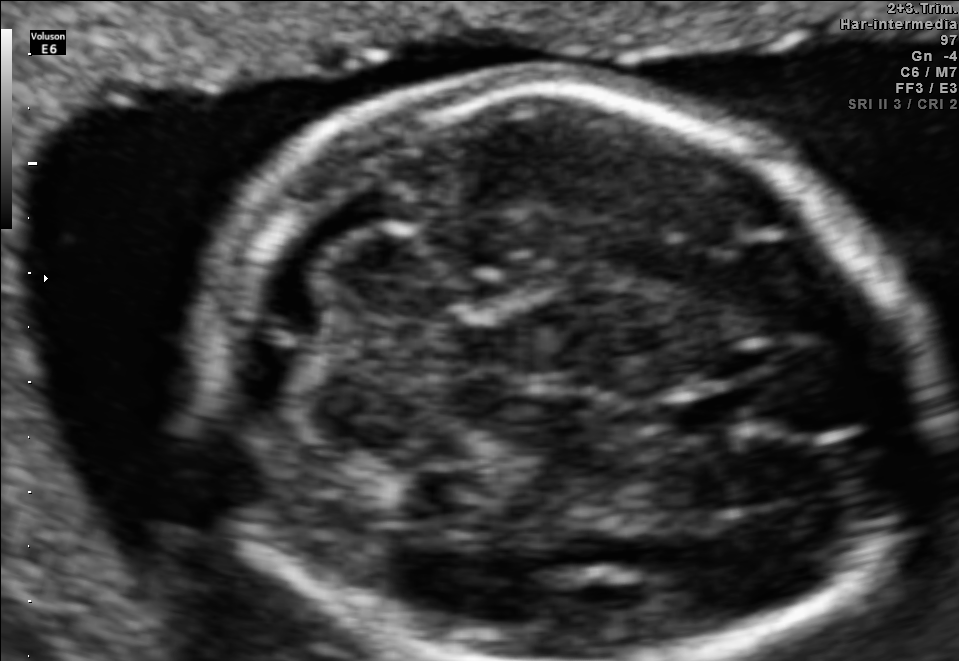
Fetal brain, trans-cerebellum plane. Locate the fetal head.

Head: [202,85,937,660]